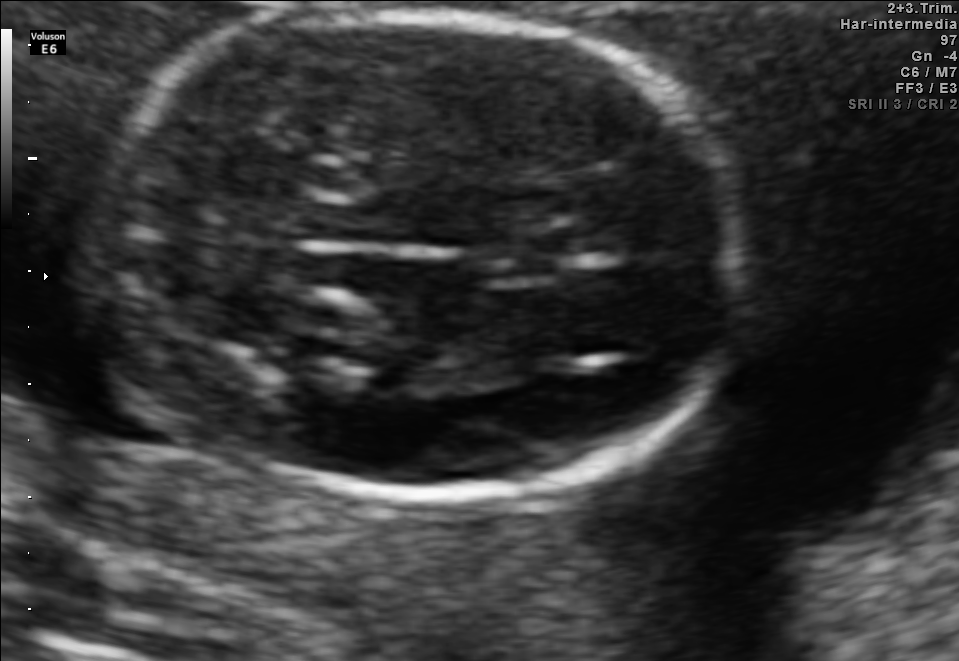
In this fetal brain, trans-thalamic plane, give the bounding box of the cavum septum pellucidum.

[532,223,616,258]